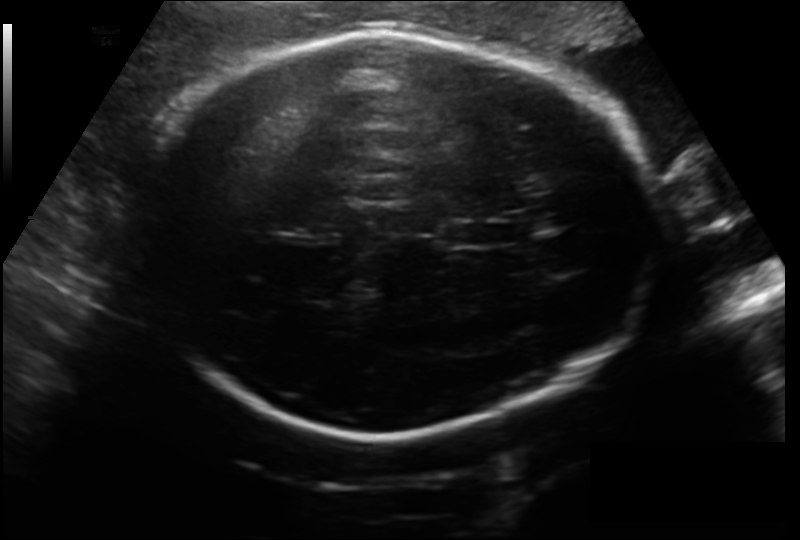
Fetal head ultrasound. Image width: 158.8 mm. Give [x1,y1,x2,y2] bounding boxes for each visible structure among: fetal head, CSP, LV.

Head: [145,31,655,434]
CSP: [447,220,501,248]